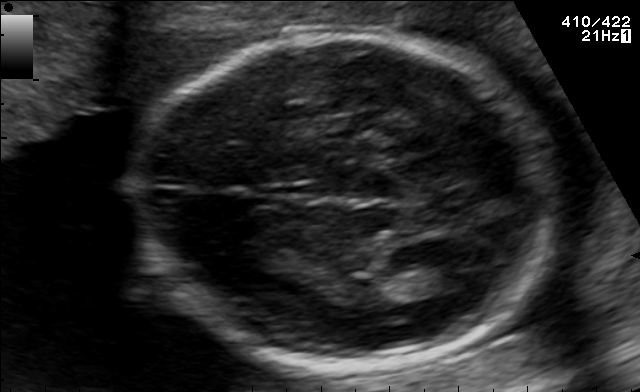
Fetal brain, trans-thalamic plane. Locate the fetal head.

Head: [135,34,557,365]